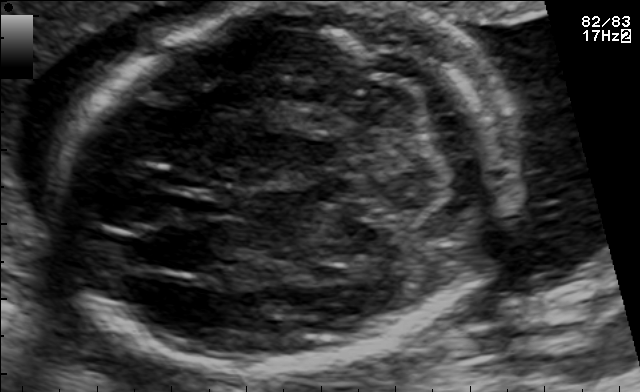
Fetal brain, trans-cerebellum plane. Where is the fetal head?

Head bounding box: [49,2,523,369]